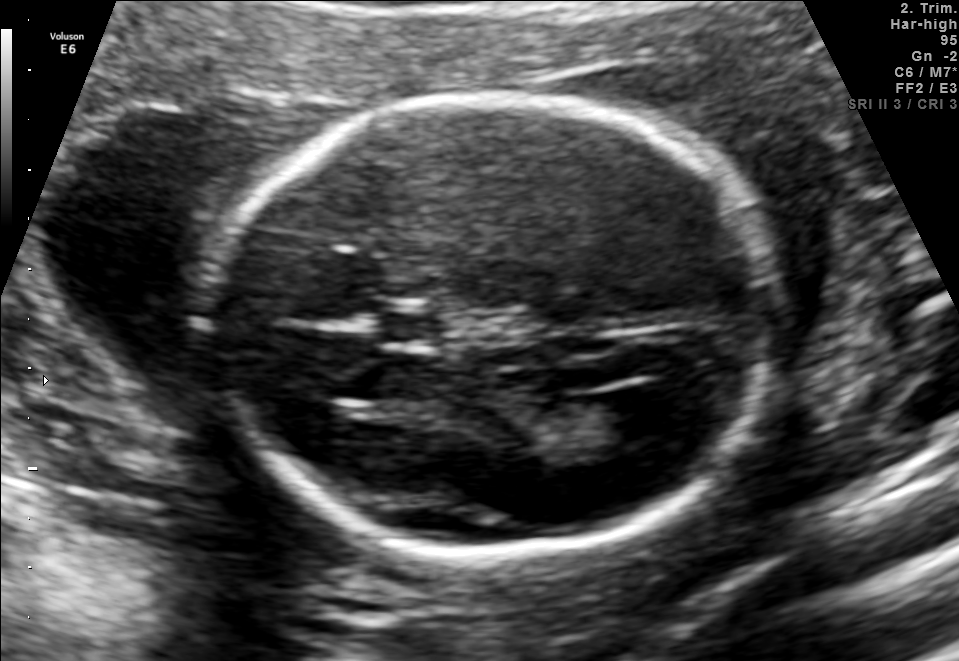
Fetal brain, trans-ventricular plane. Where is the cavum septum pellucidum?

CSP bounding box: [370,308,460,347]